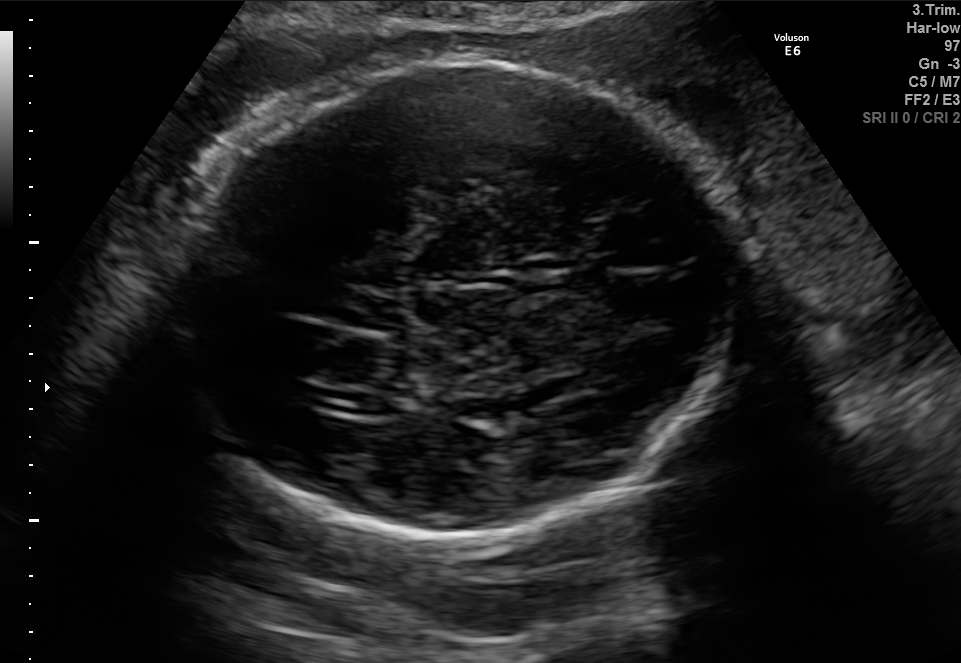
Fetal brain, trans-ventricular plane. Locate the lateral ventricle.

Lateral ventricle: [347,392,392,419]